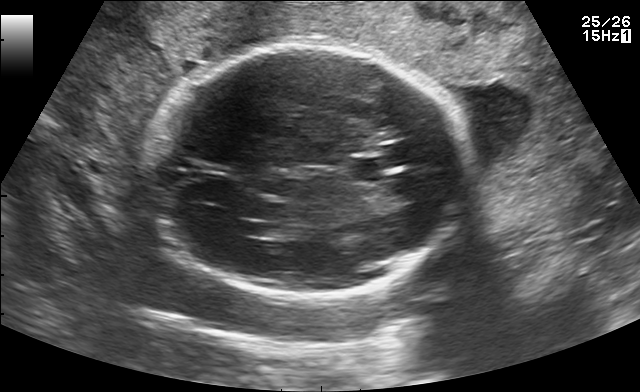
Fetal brain, trans-ventricular plane. Where is the cavum septum pellucidum?

CSP bounding box: [341,156,396,183]